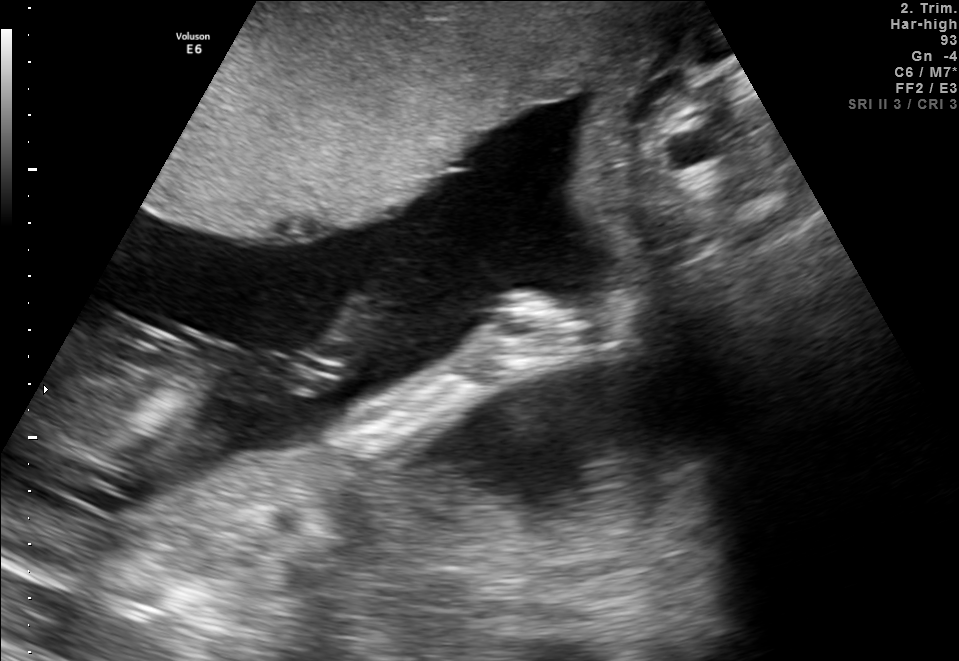
Classify this ultrasound image as one of these — fetal abdomen, fetal brain, fetal femur, fetal thorax, maternal cervix, or other. If it's fetal brain and one of the three standard brain planes (trans-thalamic, trans-cerebellum, trans-ventricular), name which.

Other